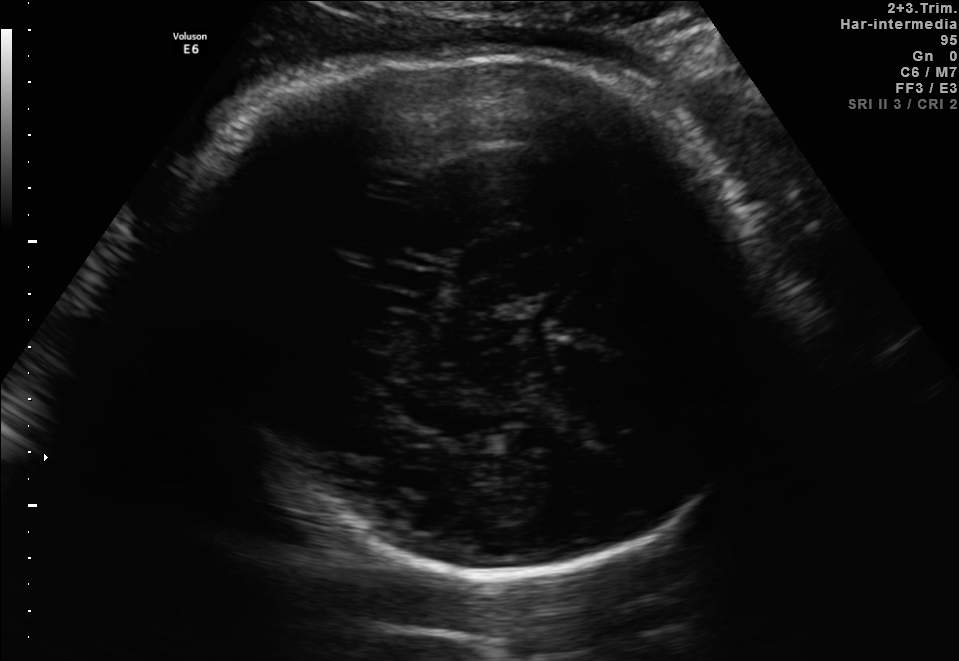
Fetal brain, trans-thalamic plane. Locate the fetal head.

Head: [220,55,767,592]